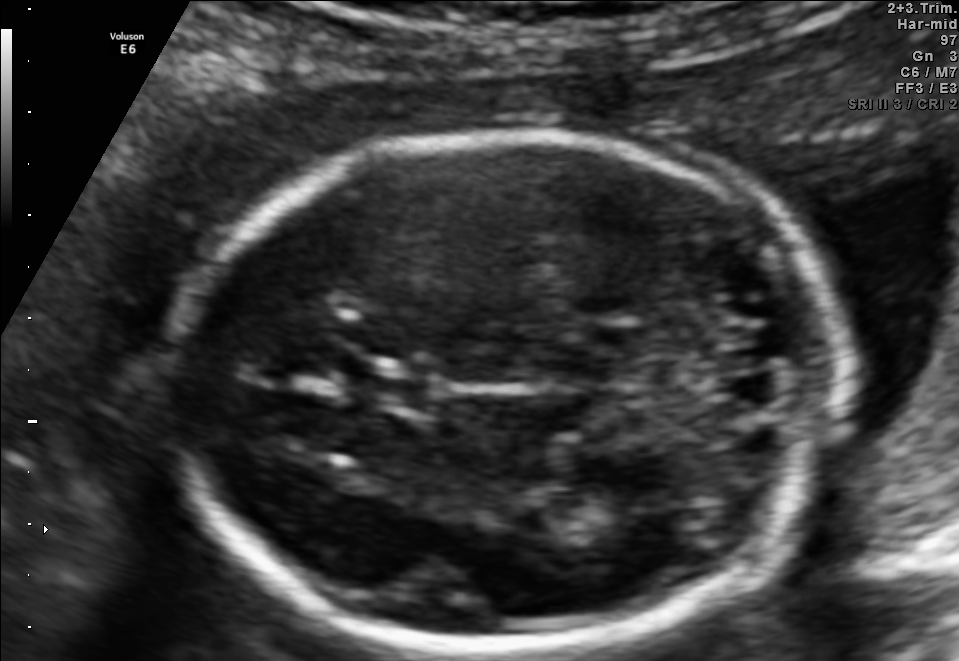
Fetal brain, trans-thalamic plane. Locate the cavum septum pellucidum.

CSP: [353,366,438,413]